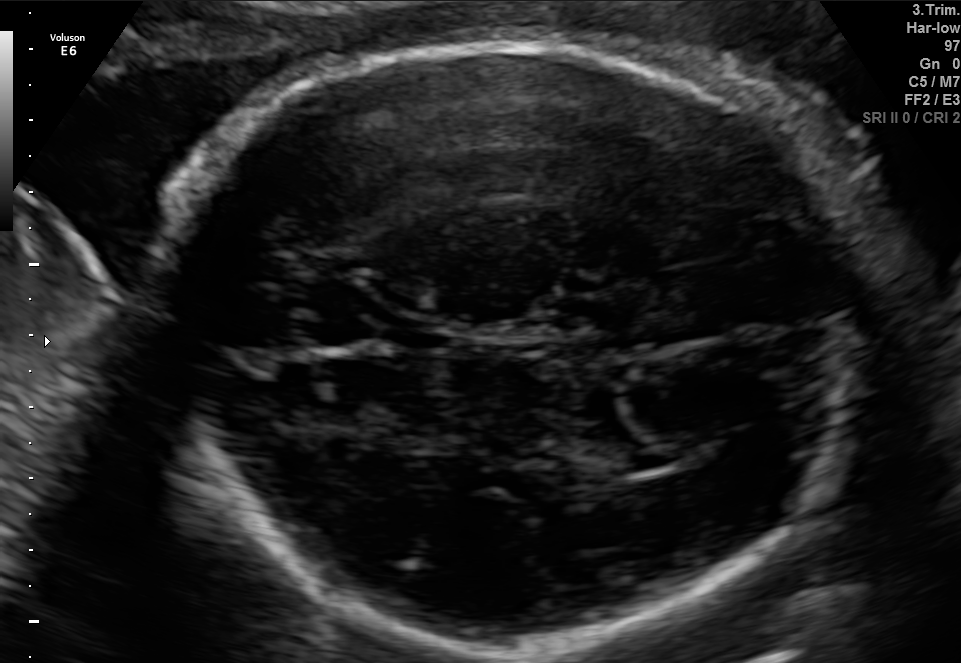
Fetal brain, trans-ventricular plane. Where is the fetal head?

Head bounding box: [138,34,875,655]